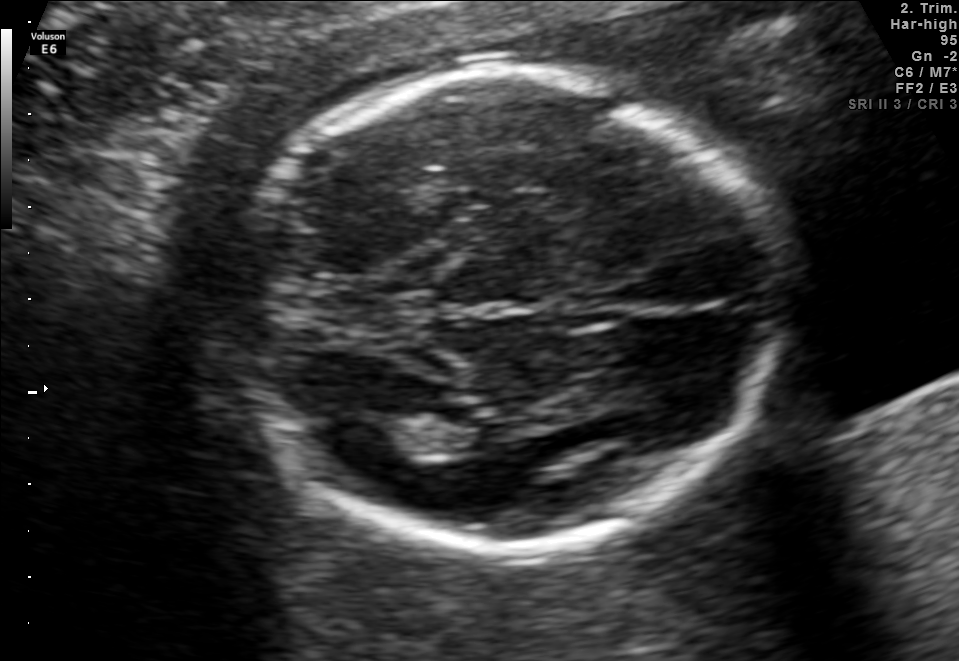
In this fetal brain, trans-thalamic plane, give the bounding box of the fetal head.

[228,70,779,541]